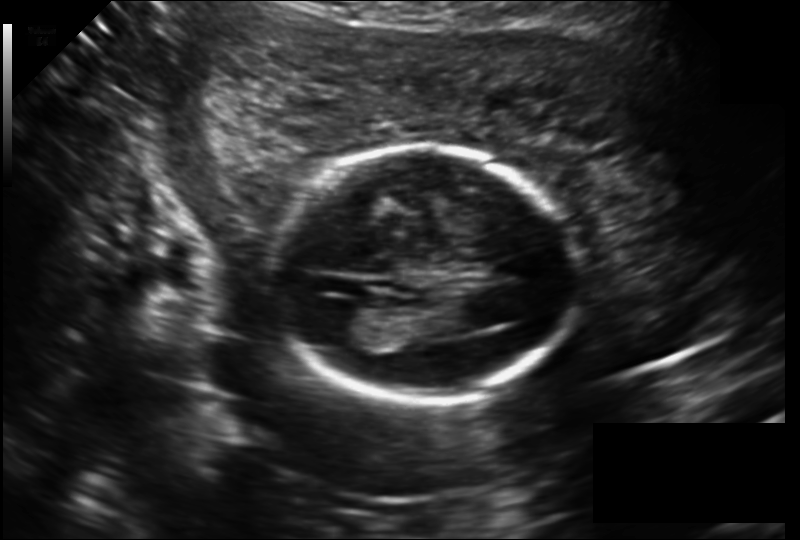
What is the fetal head circumference? Image width is 142.0 mm.

161.8 mm